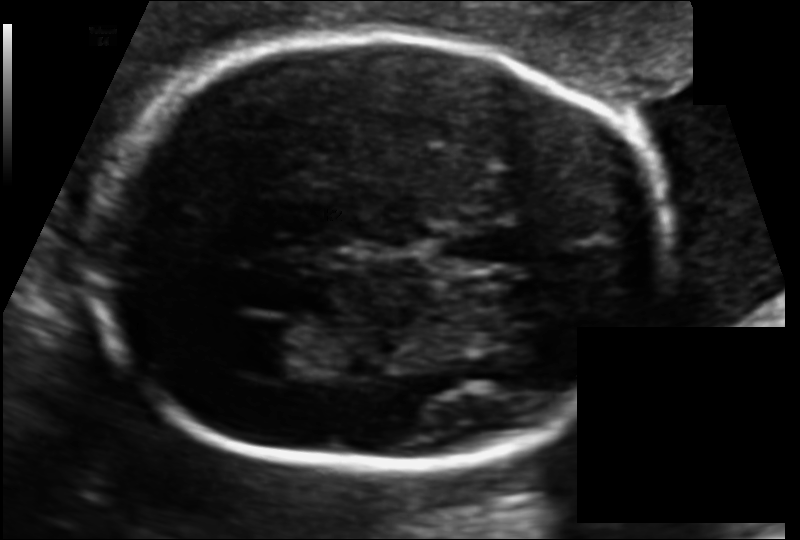
Fetal head ultrasound. Image width: 89.0 mm. Where is the fetal head?

Head bounding box: [88,37,679,469]